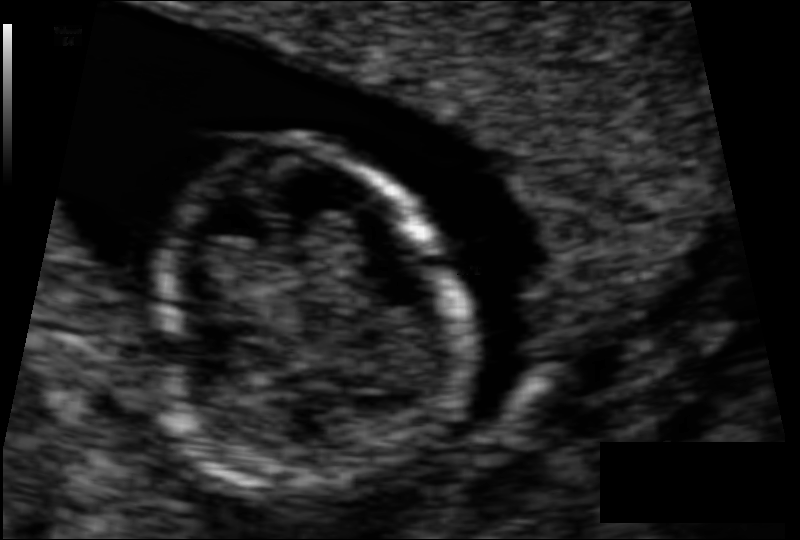
From this fetal ultrasound, estimate the head circumference (image width 49.5 mm).

Head circumference: 66.3 mm.